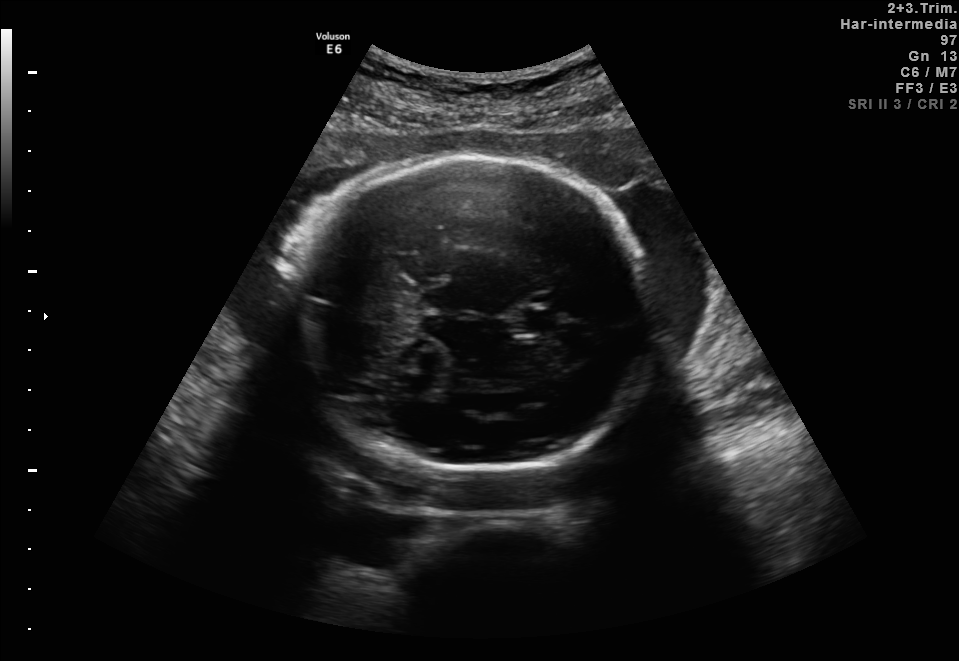
Fetal brain, trans-thalamic plane. Locate the fetal head and, if visible, the cavum septum pellucidum (CSP) and lateral ventricle (LV). Give bounding boxes as [x1,y1,x2,y2].

Head: [293,155,658,468]
CSP: [522,308,558,332]